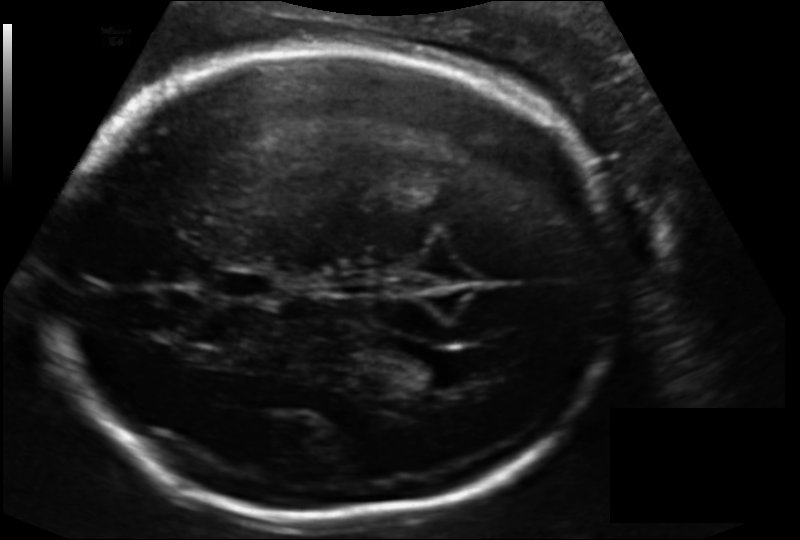
In this fetal head ultrasound, give bounding boxes for the head outline, cavum septum pellucidum (CSP), and lateral ventricle (LV), where visible. Image width: 124.7 mm.

Head: [43,45,614,518]
CSP: [209,264,278,303]
Lateral ventricle: [398,348,474,394]